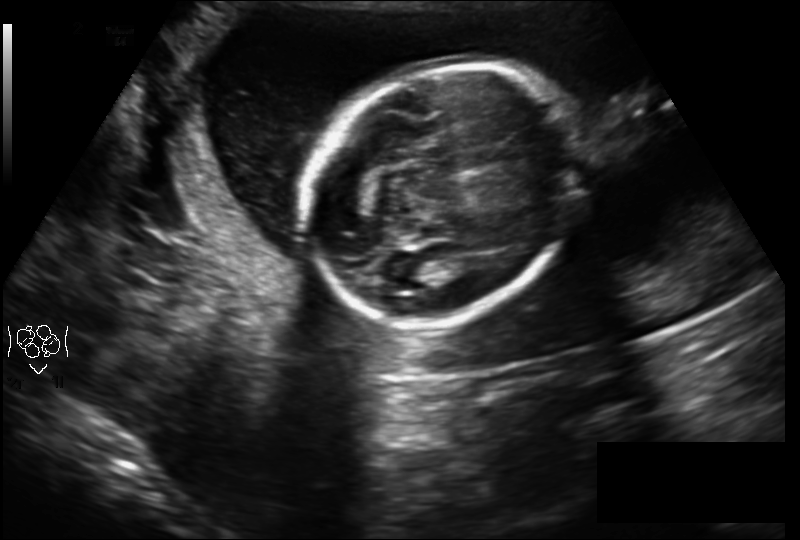
Fetal head ultrasound. Image width: 167.6 mm. Locate the fetal head and, if visible, the cavum septum pellucidum (CSP) and lateral ventricle (LV). Give bounding boxes as [x1,y1,x2,y2].

Head: [306,64,582,321]